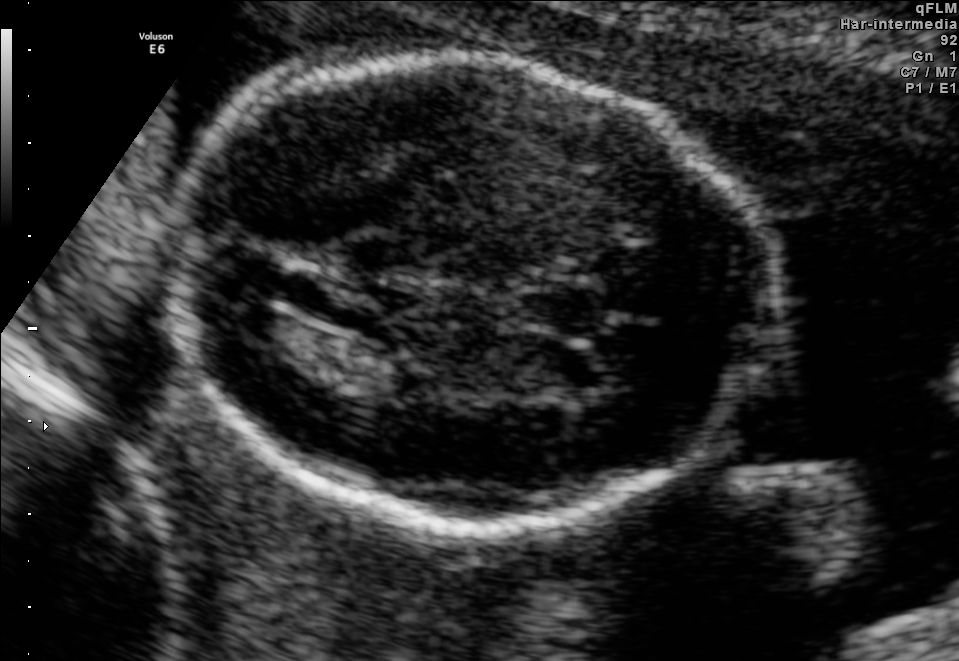
In this fetal brain, trans-thalamic plane, give the bounding box of the lateral ventricle.

[214,285,301,355]